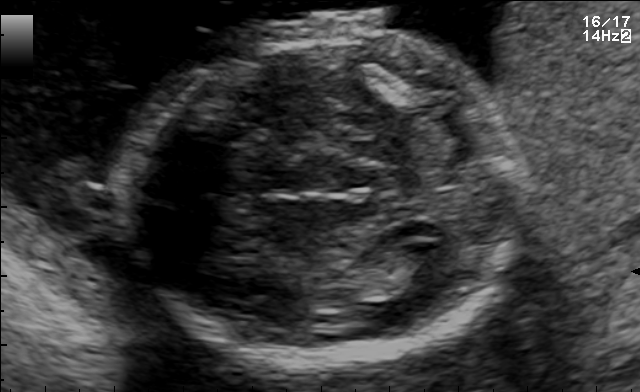
Fetal brain, trans-thalamic plane. Where is the fetal head?

Head bounding box: [121,23,519,361]